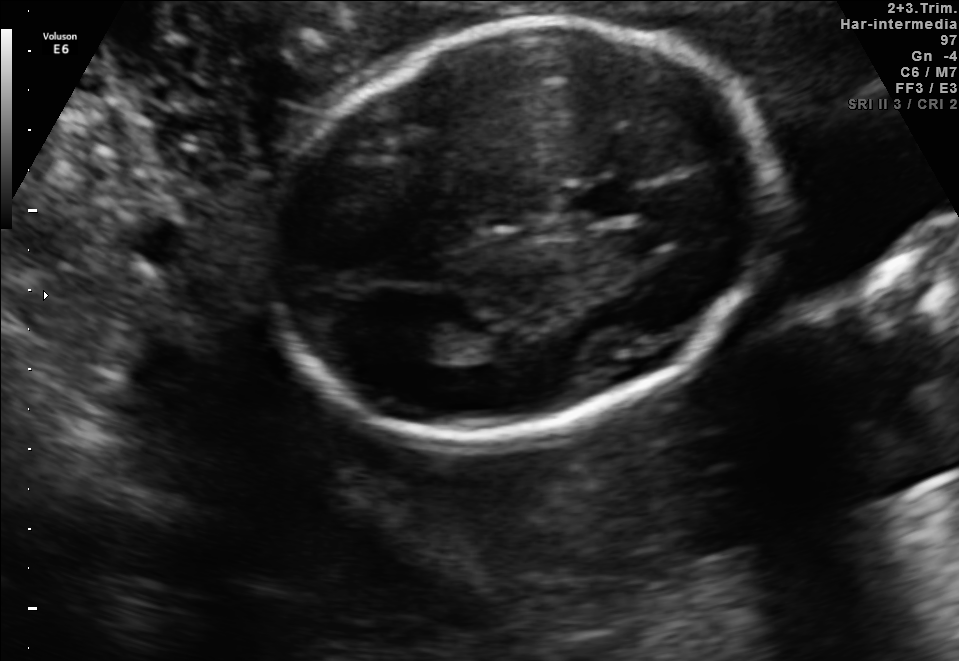
Fetal brain, trans-thalamic plane. Where is the cavum septum pellucidum?

CSP bounding box: [568,176,640,226]